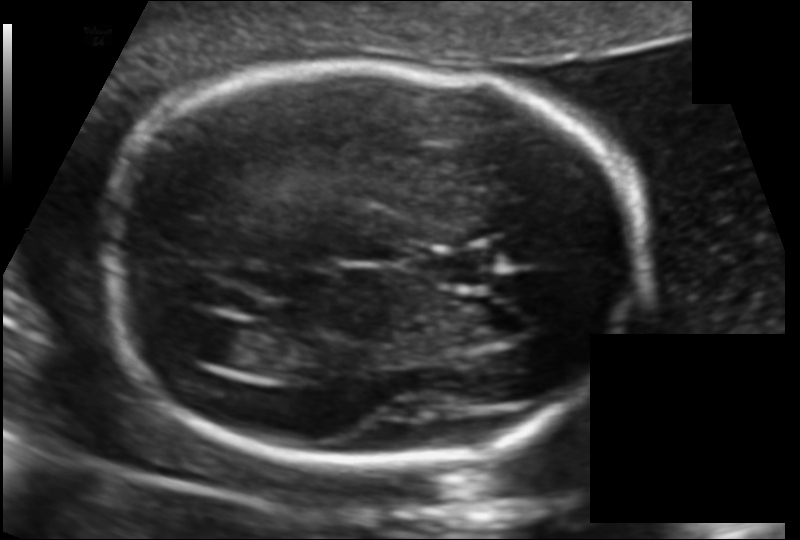
Fetal head ultrasound. Image width: 93.9 mm. Give [x1,y1,x2,y2] bounding boxes for each visible structure among: fetal head, CSP, LV.

Head: [97,65,645,461]
CSP: [423,251,496,289]
Lateral ventricle: [178,310,263,375]